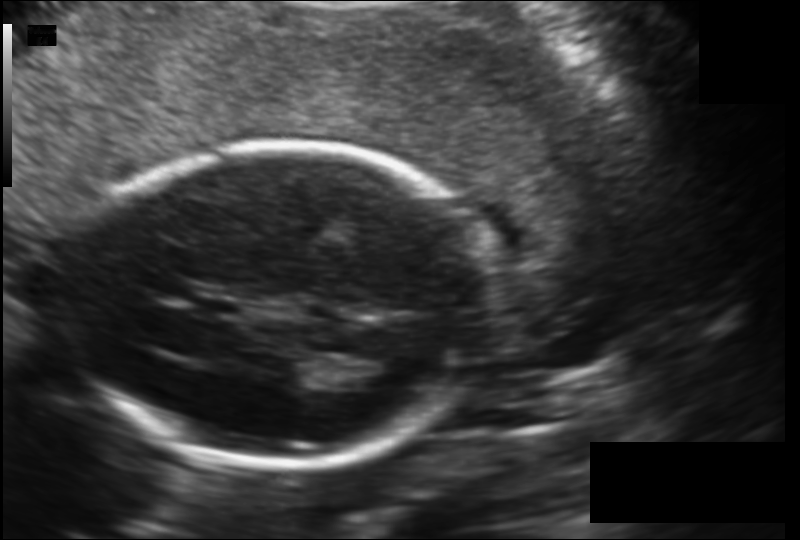
Fetal head ultrasound. Image width: 117.3 mm. Locate the cavum septum pellucidum.

CSP: [196,295,242,319]